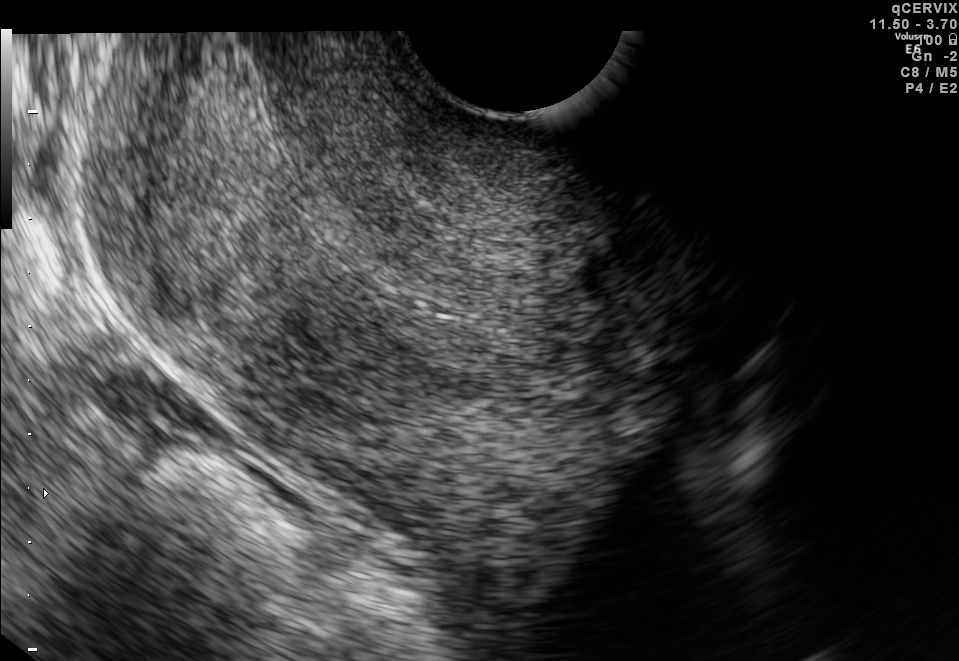
Which standard ultrasound plane is shown: fetal abdomen, fetal brain, fetal femur, fetal thorax, maternal cervix, or other? If it's fetal brain and one of the three standard brain planes (trans-thalamic, trans-cerebellum, trans-ventricular), name which.

Maternal cervix